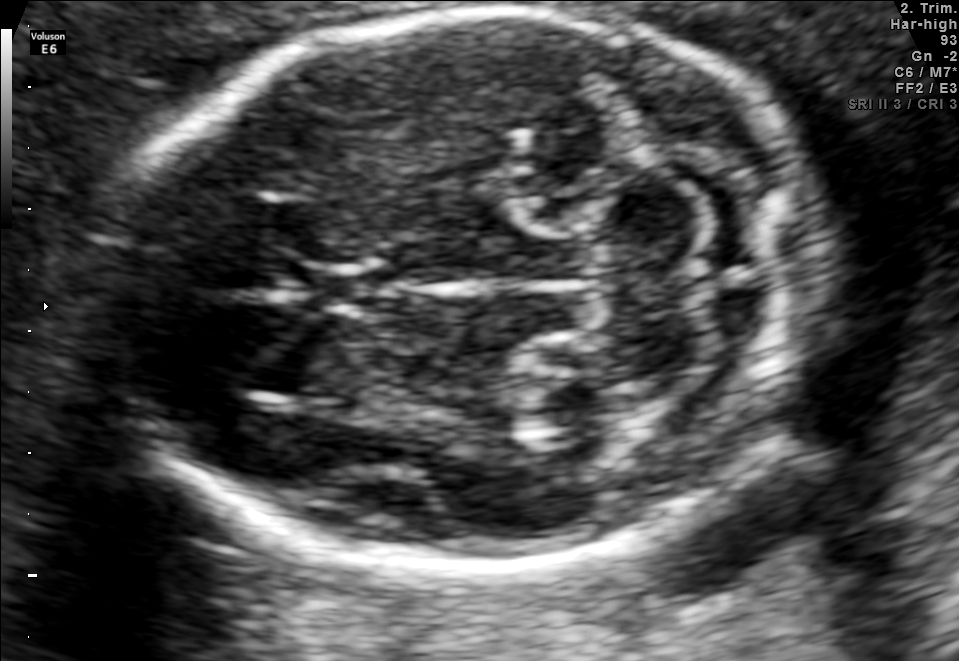
Fetal brain, trans-cerebellum plane. Locate the fetal head and, if visible, the cavum septum pellucidum (CSP) and lateral ventricle (LV). Give bounding boxes as [x1,y1,x2,y2].

Head: [106,7,823,580]
CSP: [308,266,399,312]